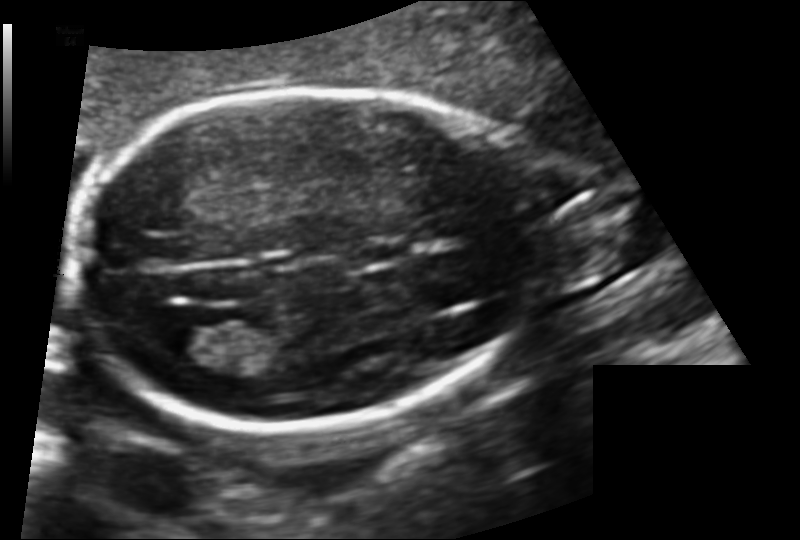
In this fetal head ultrasound, give the bounding box of the lateral ventricle. Image width: 102.4 mm.

[167,319,246,363]